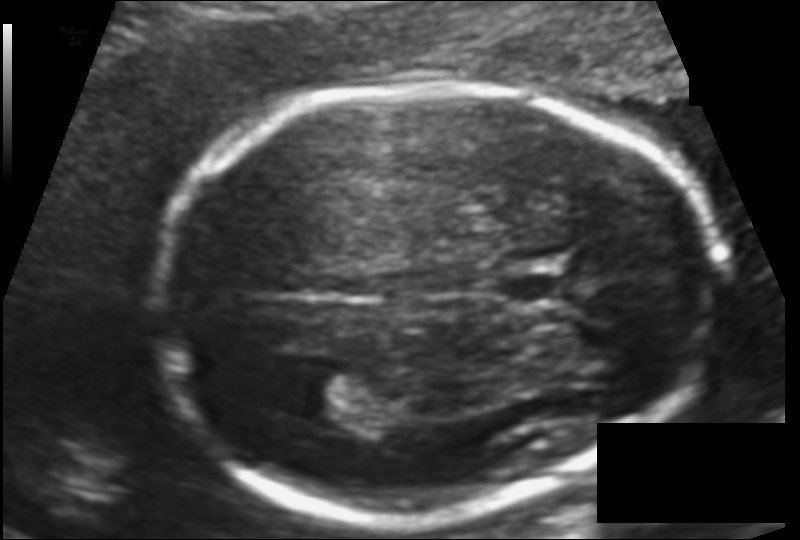
From this fetal ultrasound, estimate the head circumference (image width 87.8 mm).

Head circumference: 177.4 mm.